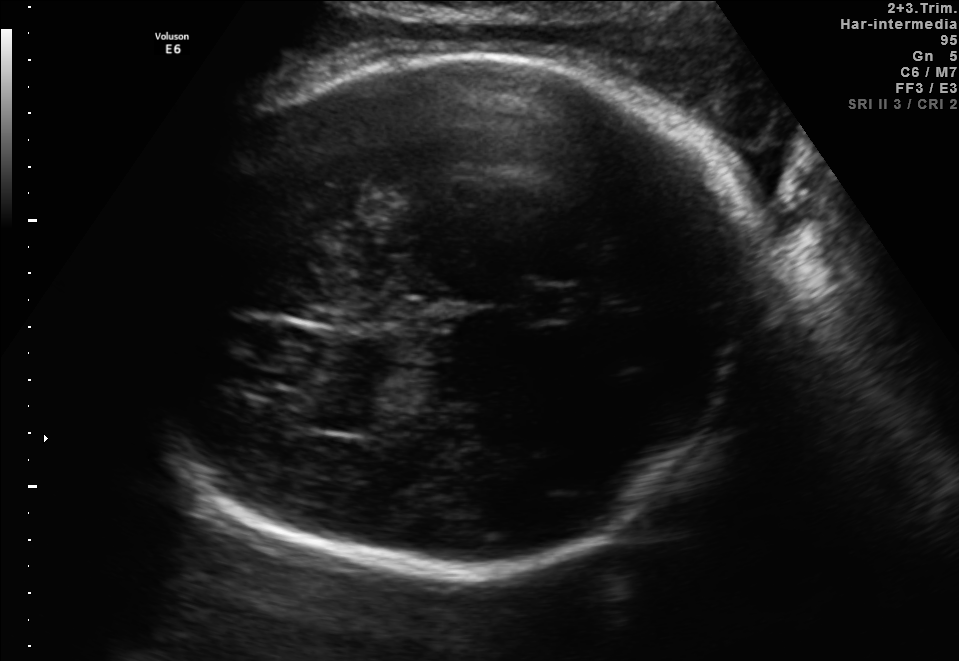
This is a 2D ultrasound frame. Does it show fetal abdomen, fetal brain, fetal femur, fetal thorax, maternal cervix, or other? If it's fetal brain and one of the three standard brain planes (trans-thalamic, trans-cerebellum, trans-ventricular), name which.

Fetal brain (trans-thalamic plane)